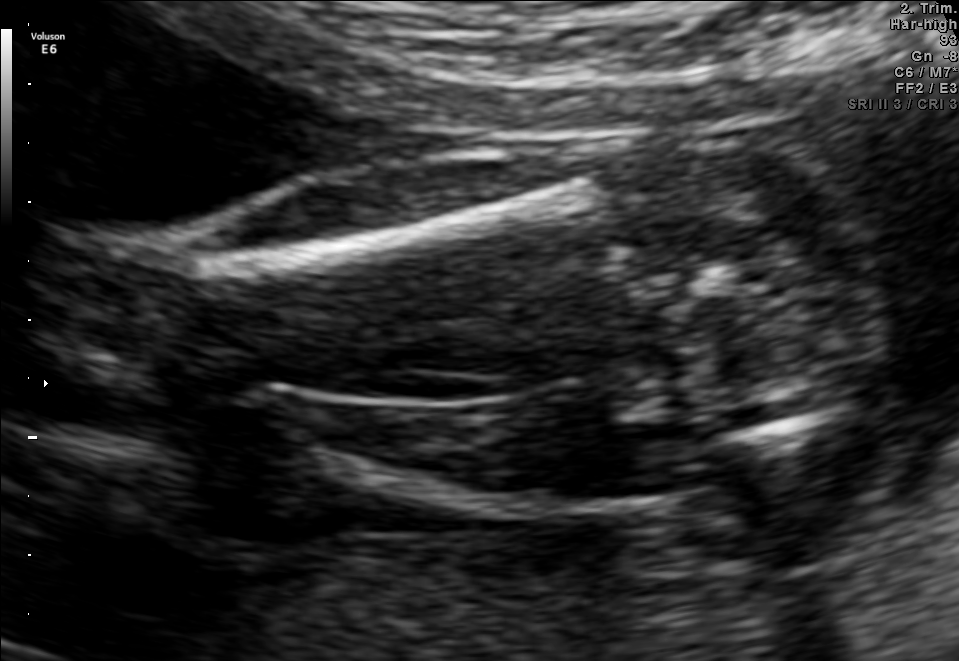
This is a 2D ultrasound frame. Does it show fetal abdomen, fetal brain, fetal femur, fetal thorax, maternal cervix, or other? If it's fetal brain and one of the three standard brain planes (trans-thalamic, trans-cerebellum, trans-ventricular), name which.

Fetal femur